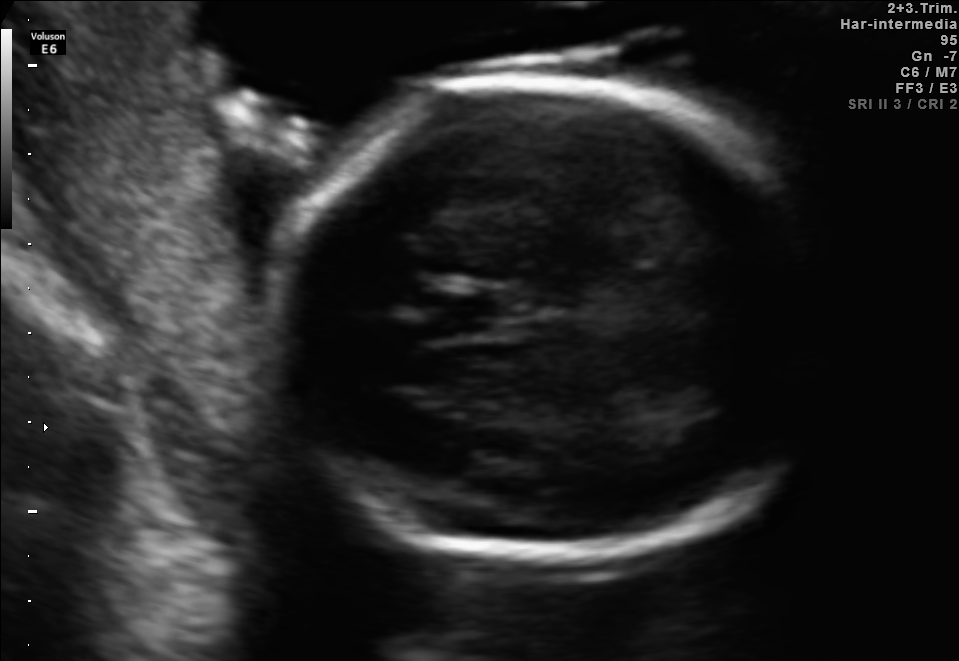
Fetal brain, trans-thalamic plane. Locate the fetal head.

Head: [275,73,822,556]